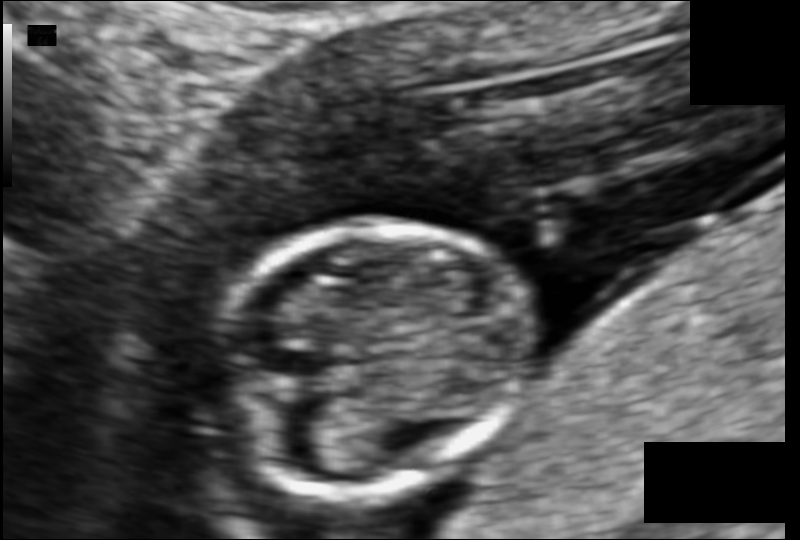
In this fetal head ultrasound, give the bounding box of the fetal head. Image width: 62.1 mm.

[216,223,532,493]